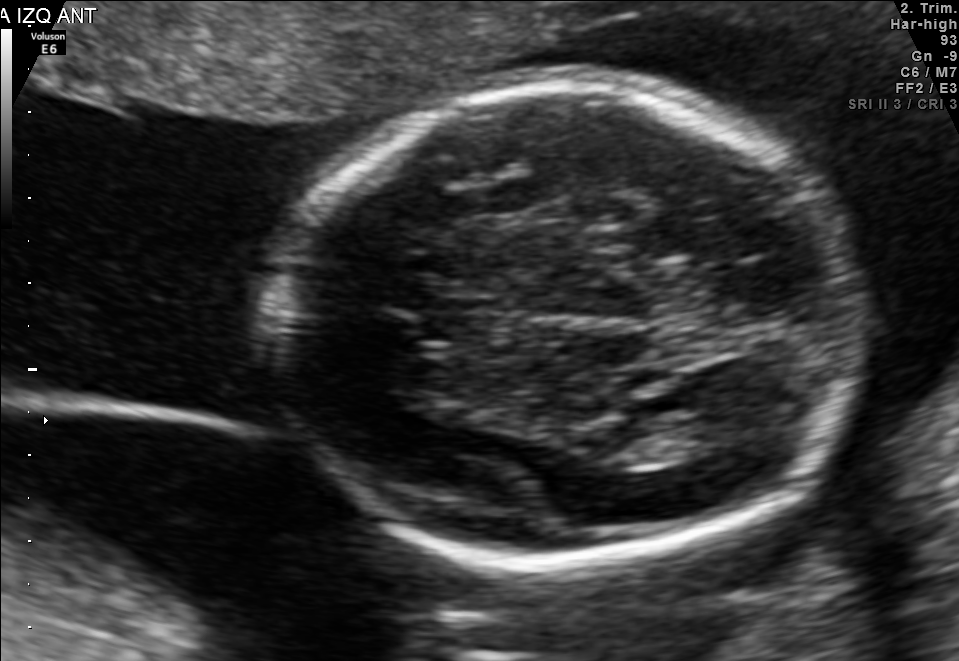
In this fetal brain, trans-thalamic plane, give bounding boxes for the head outline, cavum septum pellucidum (CSP), and lateral ventricle (LV), where visible.

Head: [277,85,866,564]
CSP: [421,301,498,339]
Lateral ventricle: [650,400,756,467]